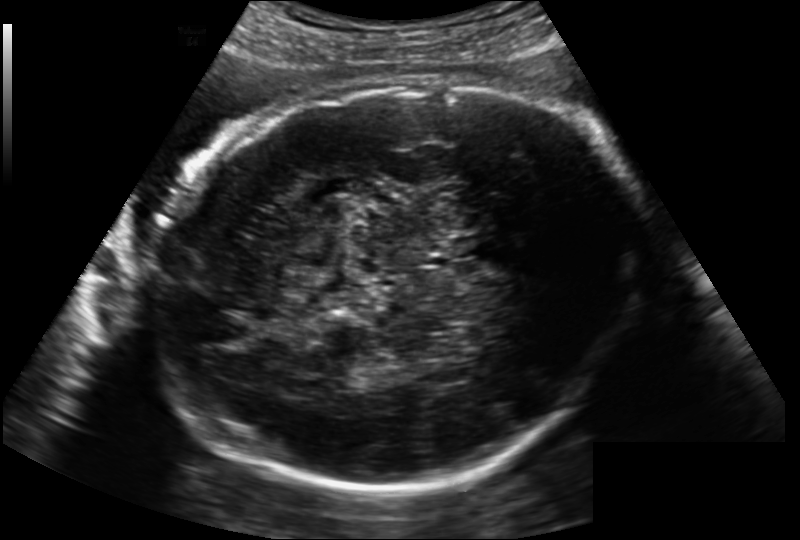
Fetal head ultrasound. Image width: 161.8 mm. Where is the fetal head?

Head bounding box: [157,70,640,498]